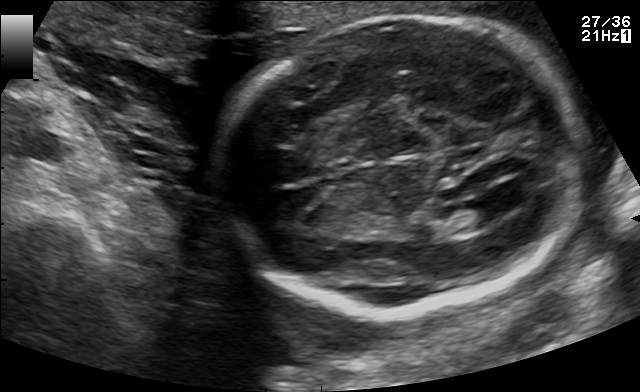
Fetal brain, trans-ventricular plane. Locate the fetal head.

Head: [212,11,595,319]